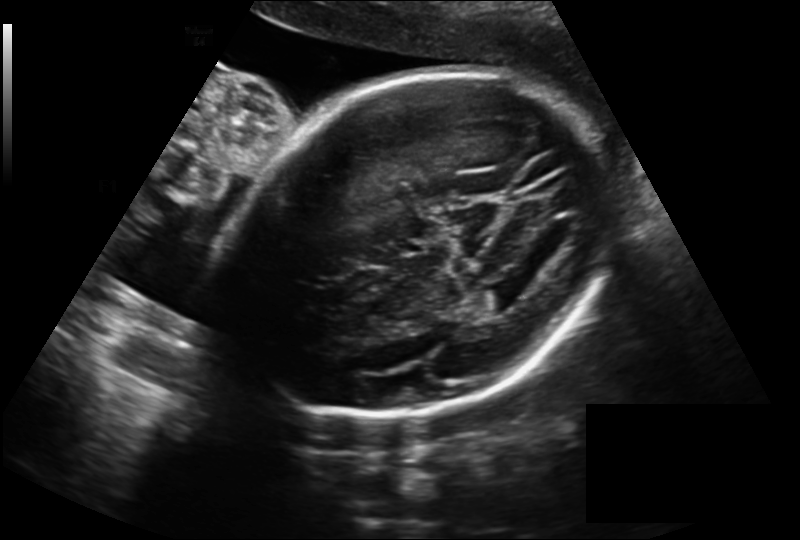
Estimate the fetal head circumference from this 2D ultrasound.

Head circumference: 260.6 mm (image width 179.9 mm).